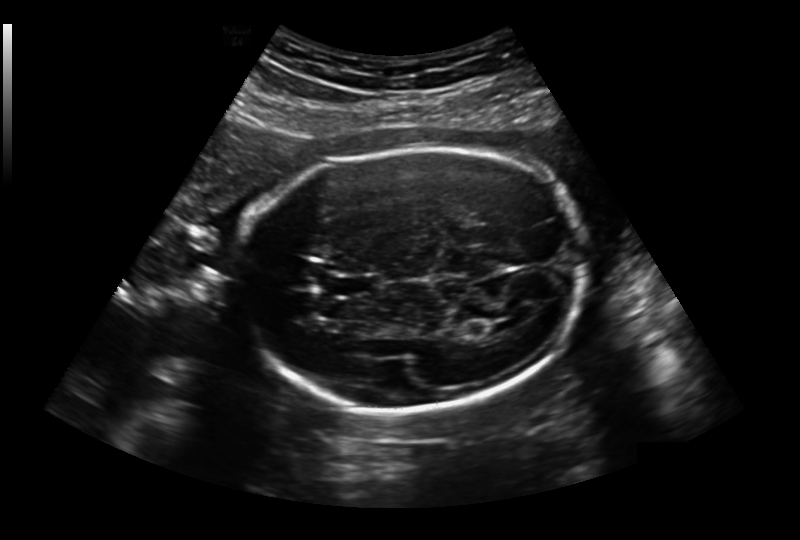
Fetal head ultrasound. Image width: 188.7 mm. Locate the fetal head.

Head: [239,150,586,410]